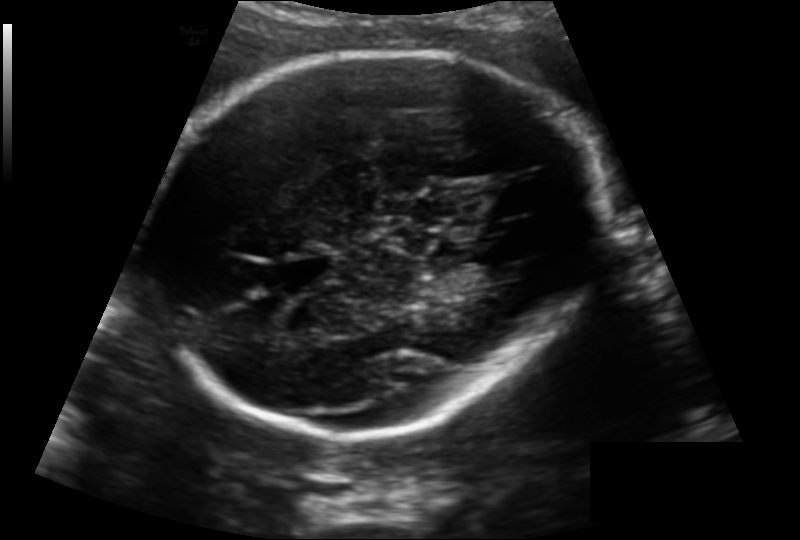
Estimate the fetal head circumference from this 2D ultrasound. Image width: 130.3 mm.

Head circumference: 222.3 mm.